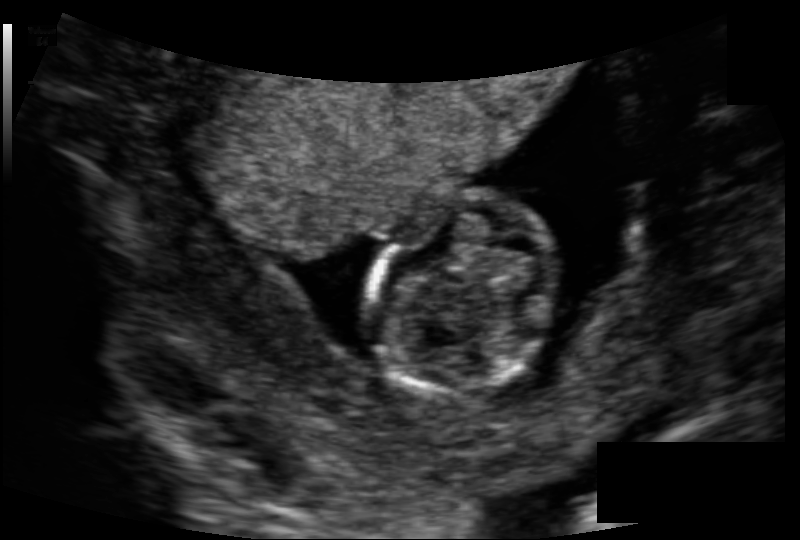
In this fetal head ultrasound, give the bounding box of the fetal head. Image width: 94.4 mm.

[371,193,561,391]